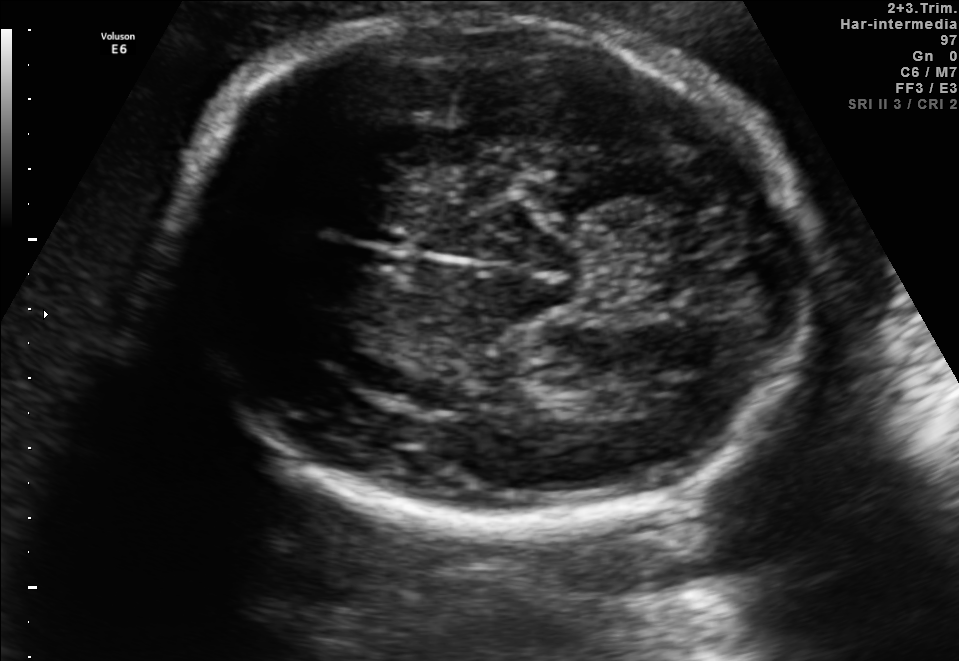
Fetal brain, trans-thalamic plane. Where is the fetal head?

Head bounding box: [170,15,809,524]